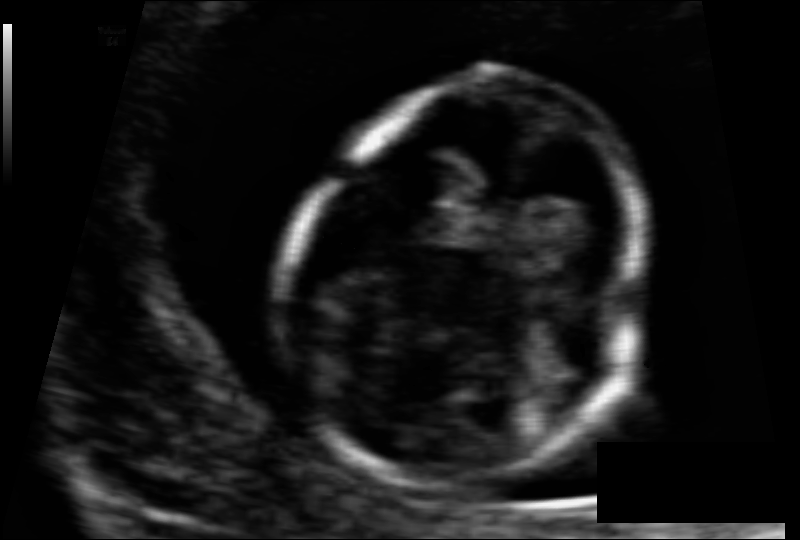
From this fetal ultrasound, estimate the head circumference (image width 50.2 mm).

Head circumference: 78.1 mm.